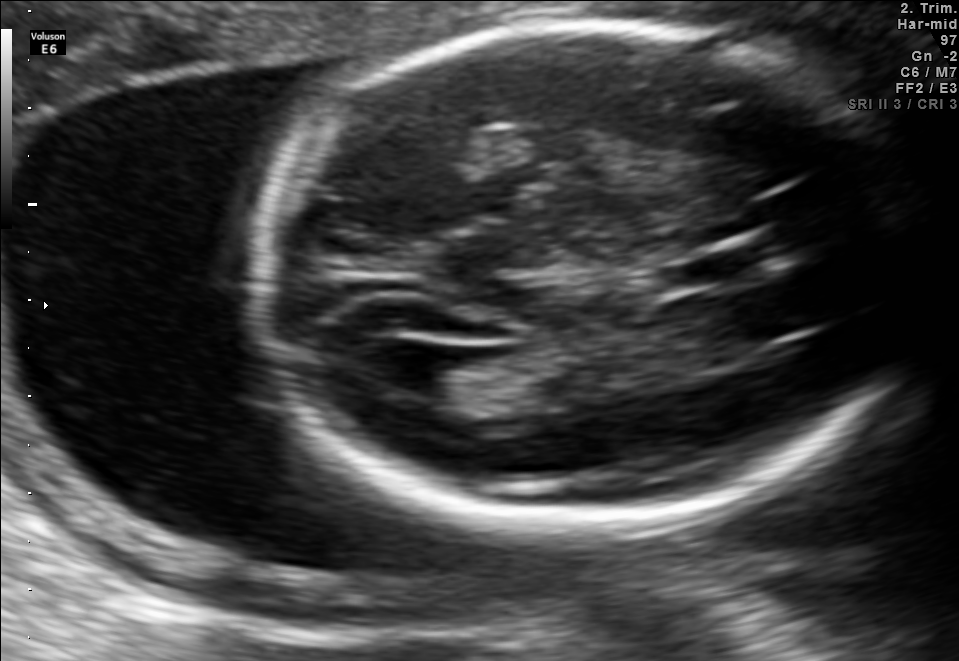
In this fetal brain, trans-ventricular plane, give the bounding box of the fetal head.

[243,15,934,544]